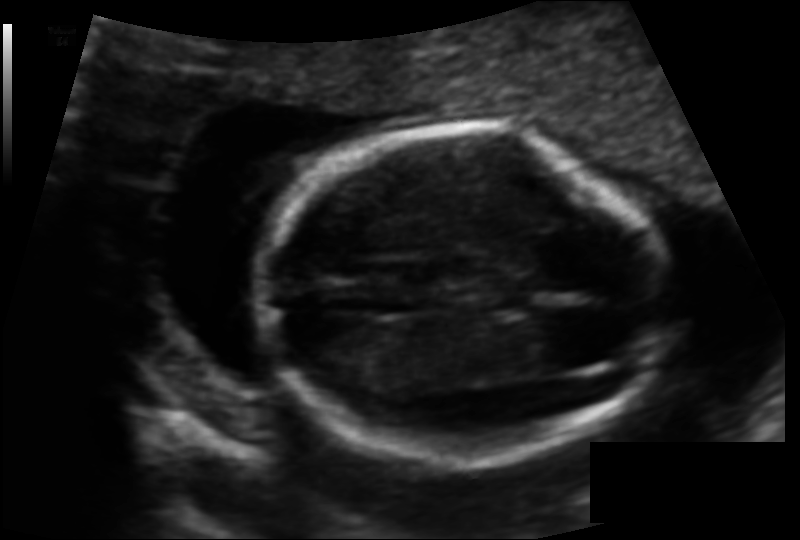
Fetal head ultrasound. Image width: 81.7 mm. Where is the cavum septum pellucidum?

CSP bounding box: [486,283,530,312]